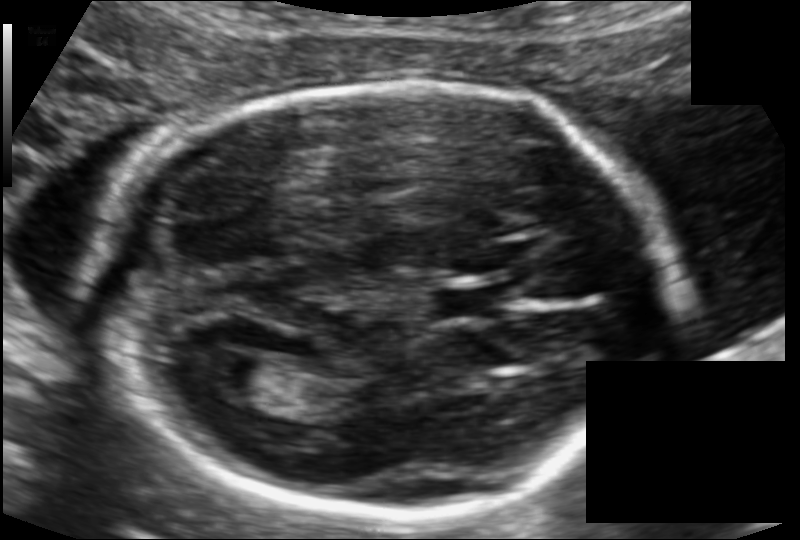
Fetal head ultrasound. Image width: 87.3 mm. Locate the fetal head and, if visible, the cavum septum pellucidum (CSP) and lateral ventricle (LV). Give bounding boxes as [x1,y1,x2,y2].

Head: [96,83,669,522]
CSP: [428,280,504,325]
Lateral ventricle: [190,345,282,405]